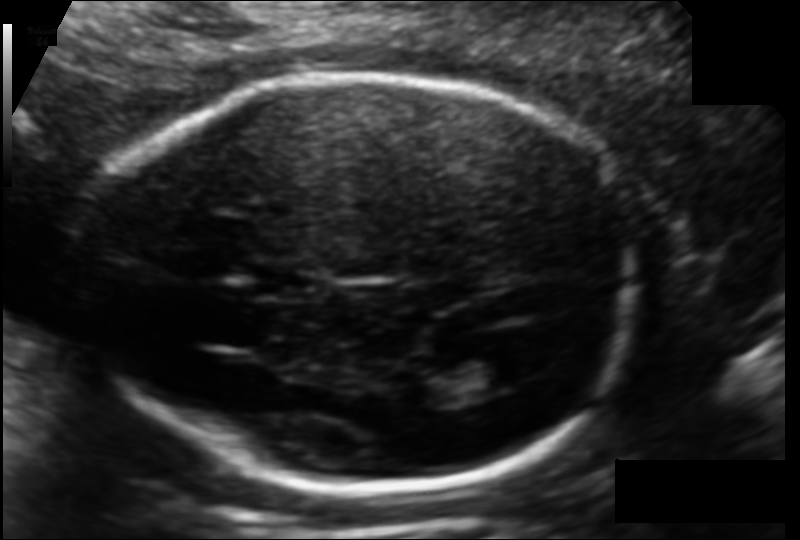
Fetal head ultrasound. Image width: 90.5 mm. Give [x1,y1,x2,y2] bounding boxes for each visible structure among: fetal head, CSP, LV.

Head: [88,78,632,490]
CSP: [251,265,317,298]
Lateral ventricle: [450,344,524,403]